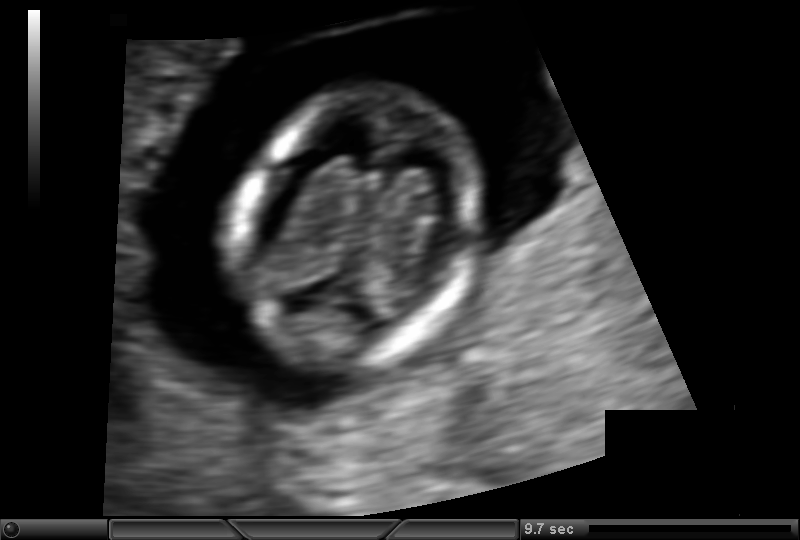
From this fetal ultrasound, estimate the head circumference (image width 73.8 mm).

Head circumference: 78.5 mm.